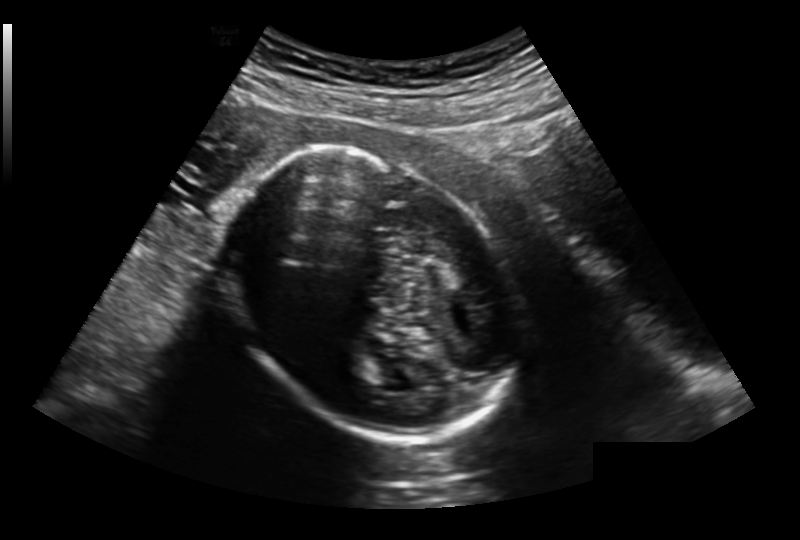
What is the fetal head circumference? Image width is 170.5 mm.

201.9 mm